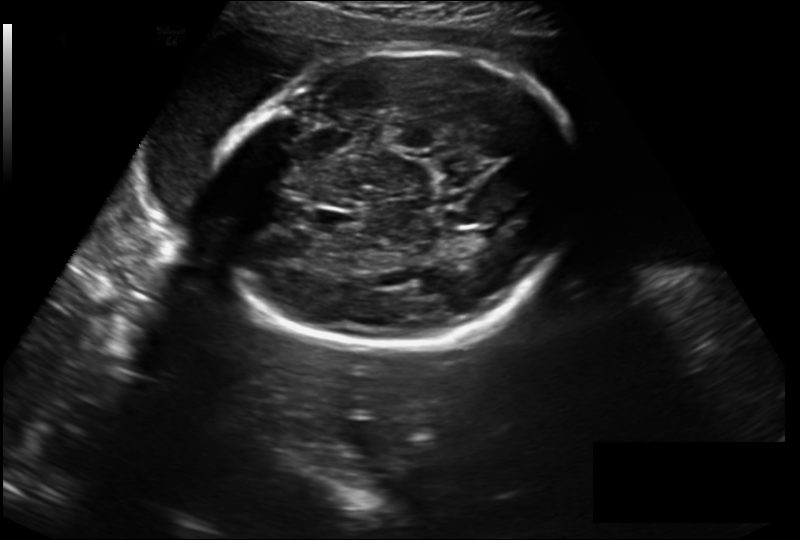
Measure the fetal head circumference shown in this ultrasound image. Image width: 184.1 mm.

Head circumference: 251.8 mm.